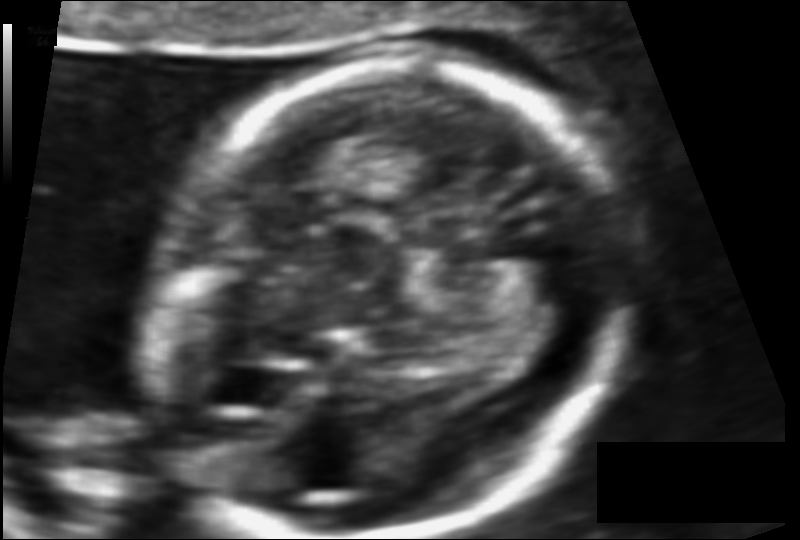
Estimate the fetal head circumference from this 2D ultrasound.

Head circumference: 130.5 mm (image width 66.0 mm).